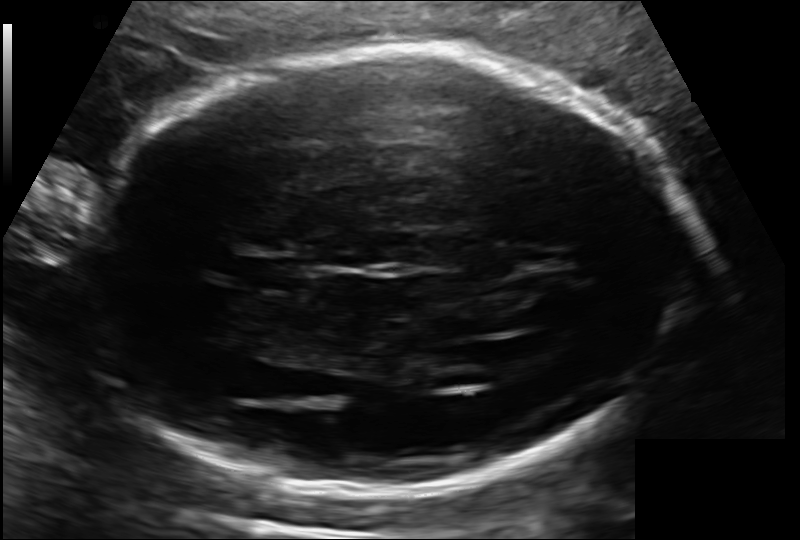
In this fetal head ultrasound, give bounding boxes for the head outline, cavum septum pellucidum (CSP), and lateral ventricle (LV), where visible. Image width: 114.4 mm.

Head: [79,48,694,495]
CSP: [235,252,306,294]
Lateral ventricle: [507,320,591,381]